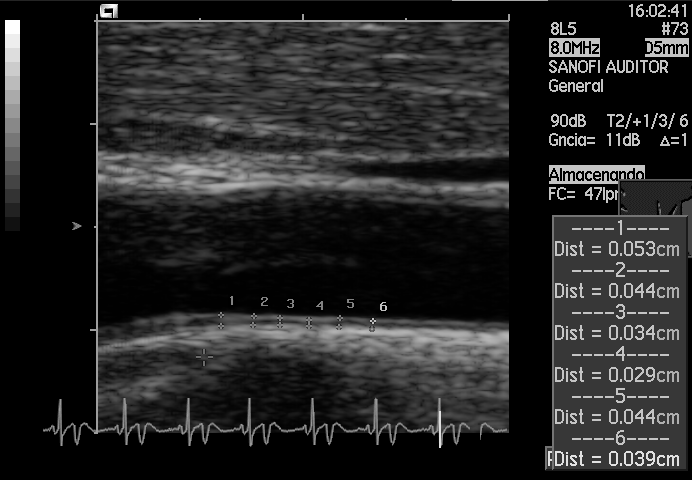
Classify this ultrasound image as one of these — fetal abdomen, fetal brain, fetal femur, fetal thorax, maternal cervix, or other. If it's fetal brain and one of the three standard brain planes (trans-thalamic, trans-cerebellum, trans-ventricular), name which.

Other